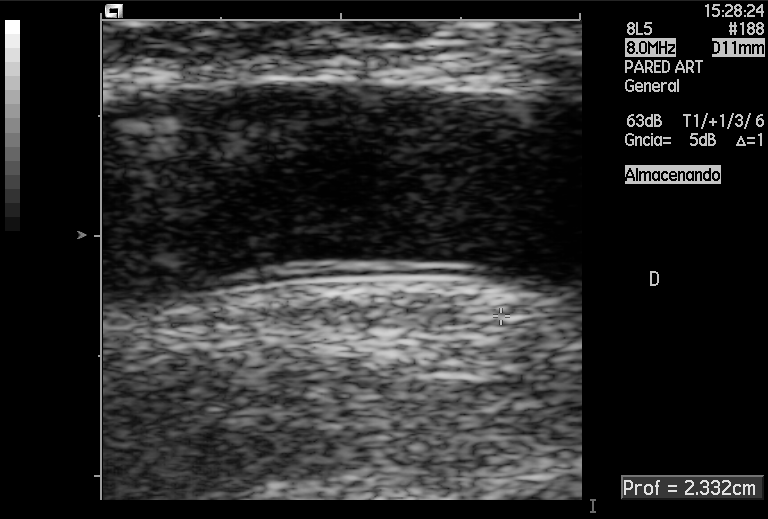
Identify the standard plane in this ultrasound image: fetal abdomen, fetal brain, fetal femur, fetal thorax, maternal cervix, or other. If it's fetal brain and one of the three standard brain planes (trans-thalamic, trans-cerebellum, trans-ventricular), name which.

Other